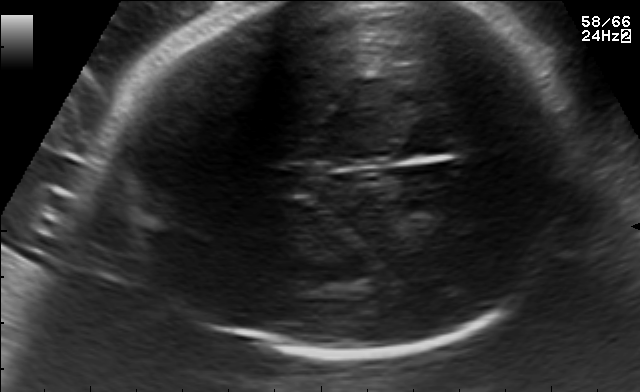
Fetal brain, trans-thalamic plane. Give [x1,y1,x2,y2] bounding boxes for each visible structure among: fetal head, CSP, LV.

Head: [95,3,583,358]
CSP: [261,166,320,193]